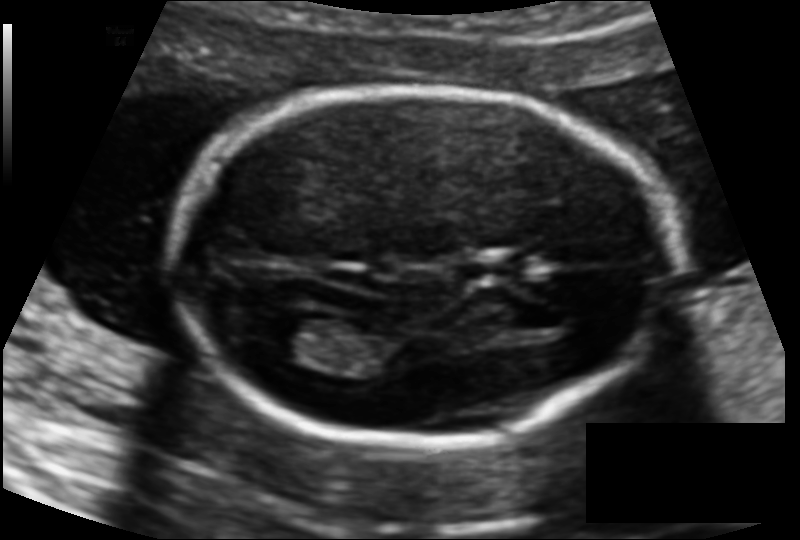
Fetal head ultrasound. Image width: 91.5 mm. Locate the cavum septum pellucidum.

CSP: [453,255,517,285]